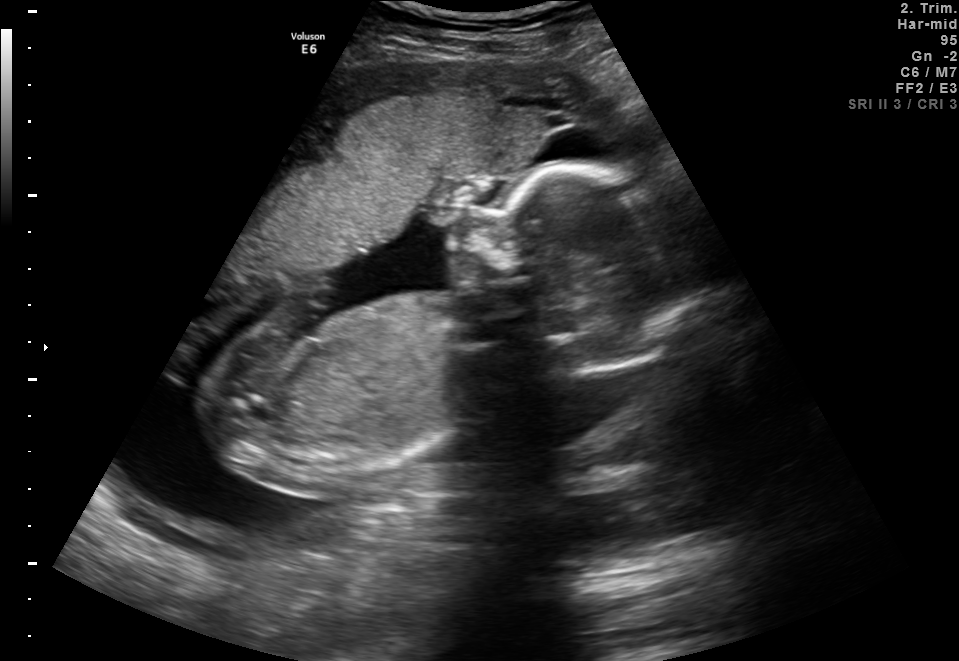
Classify this ultrasound image as one of these — fetal abdomen, fetal brain, fetal femur, fetal thorax, maternal cervix, or other. If it's fetal brain and one of the three standard brain planes (trans-thalamic, trans-cerebellum, trans-ventricular), name which.

Other